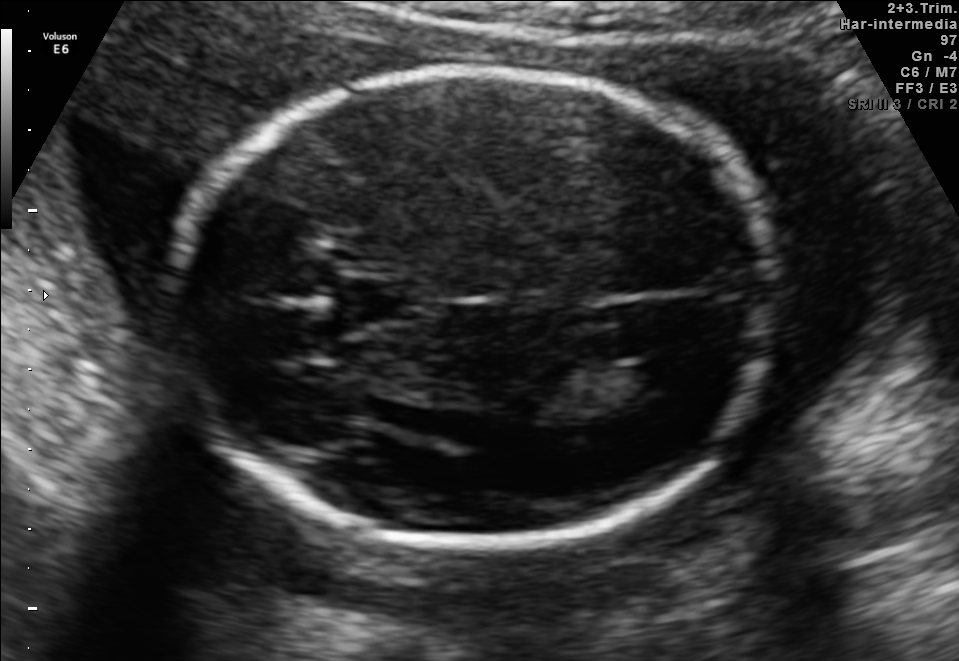
Fetal brain, trans-ventricular plane. Where is the fetal head?

Head bounding box: [155,58,798,557]